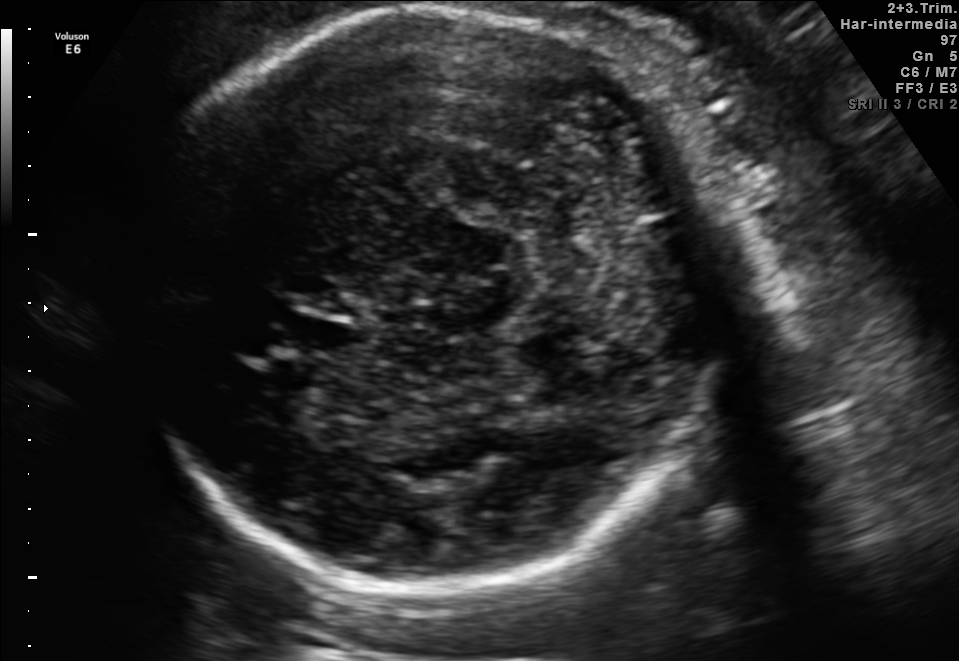
Which standard ultrasound plane is shown: fetal abdomen, fetal brain, fetal femur, fetal thorax, maternal cervix, or other? If it's fetal brain and one of the three standard brain planes (trans-thalamic, trans-cerebellum, trans-ventricular), name which.

Fetal brain (trans-cerebellum plane)